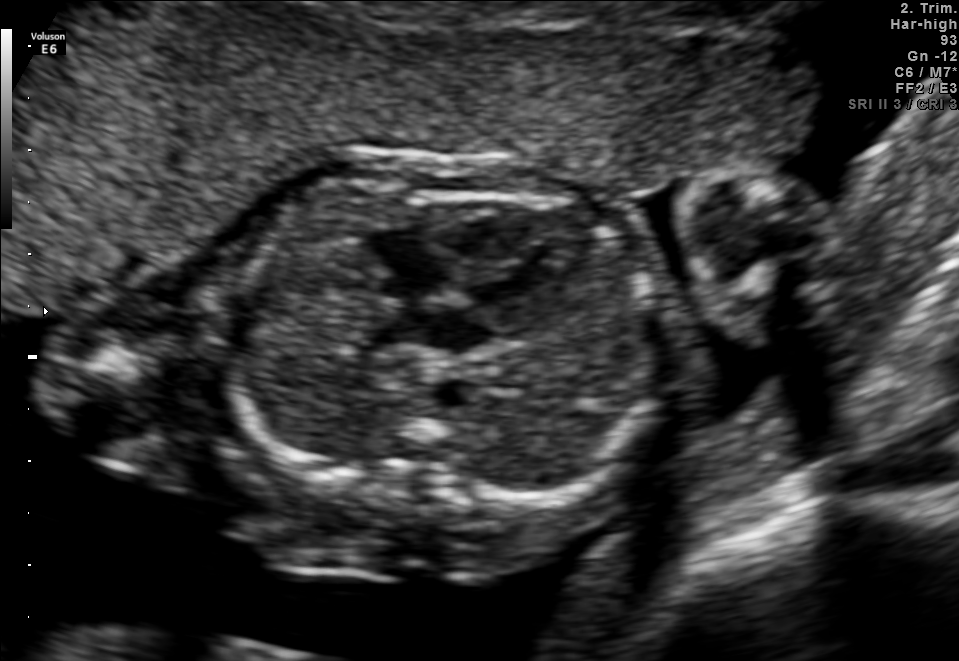
Identify the standard plane in this ultrasound image: fetal abdomen, fetal brain, fetal femur, fetal thorax, maternal cervix, or other. If it's fetal brain and one of the three standard brain planes (trans-thalamic, trans-cerebellum, trans-ventricular), name which.

Fetal thorax